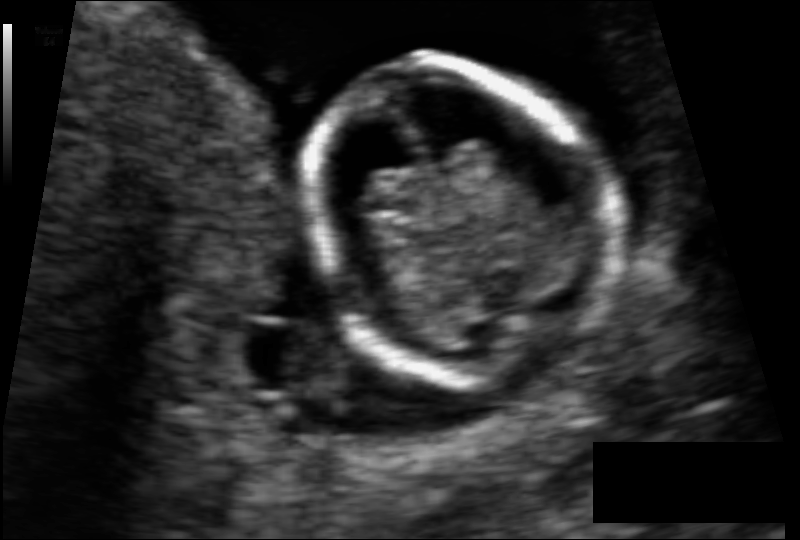
Fetal head ultrasound. Image width: 58.7 mm. Give [x1,y1,x2,y2] bounding boxes for each visible structure among: fetal head, CSP, LV.

Head: [306,57,617,386]